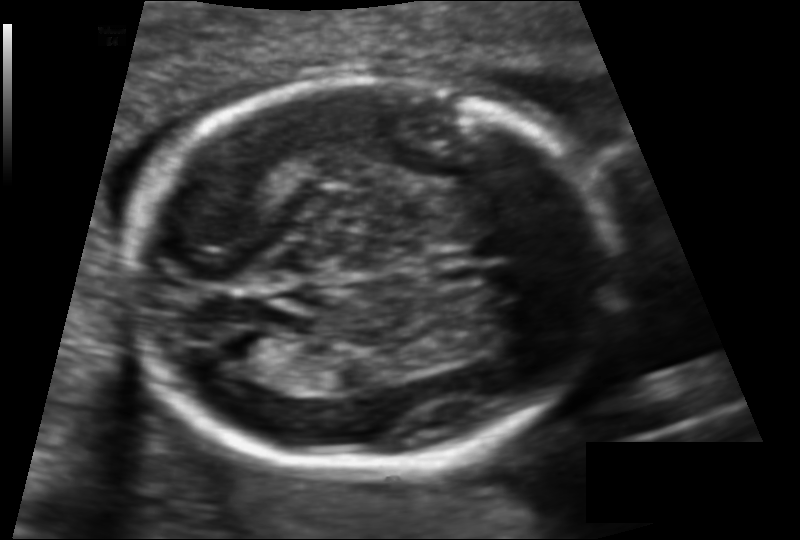
Fetal head ultrasound. Image width: 94.9 mm. Locate the fetal head and, if visible, the cavum septum pellucidum (CSP) and lateral ventricle (LV). Give bounding boxes as [x1,y1,x2,y2].

Head: [123,75,615,465]
Lateral ventricle: [208,322,283,377]